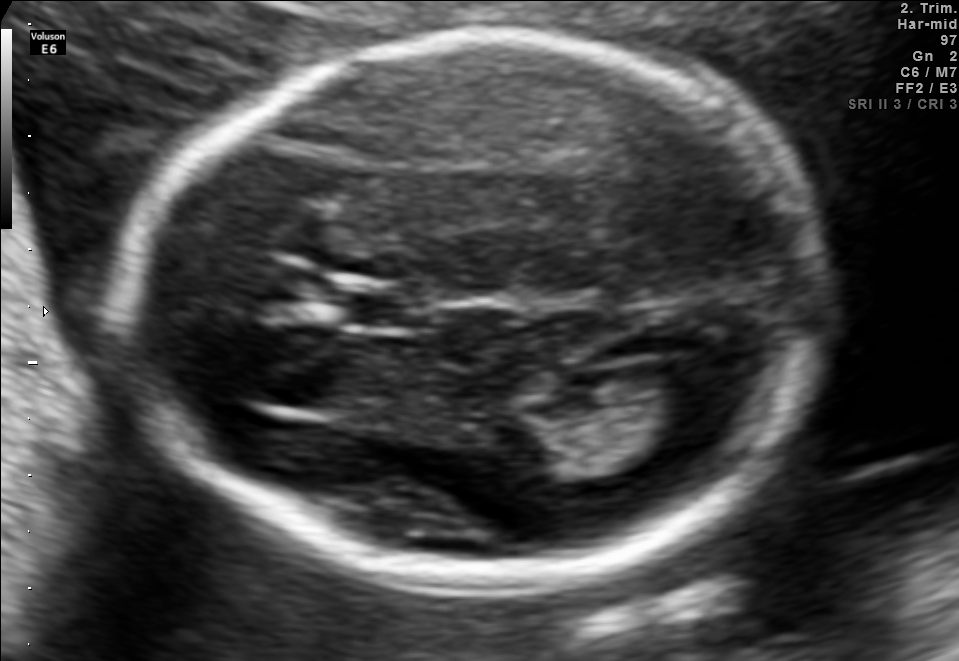
In this fetal brain, trans-ventricular plane, give the bounding box of the cavum septum pellucidum.

[349,291,428,329]